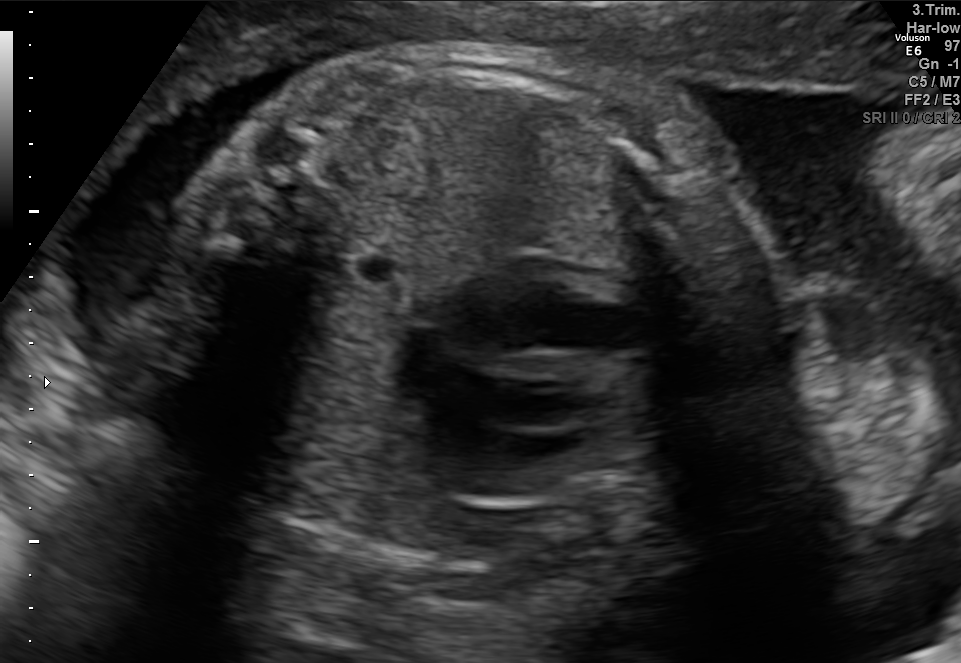
This is a 2D ultrasound frame. Does it show fetal abdomen, fetal brain, fetal femur, fetal thorax, maternal cervix, or other? If it's fetal brain and one of the three standard brain planes (trans-thalamic, trans-cerebellum, trans-ventricular), name which.

Fetal thorax